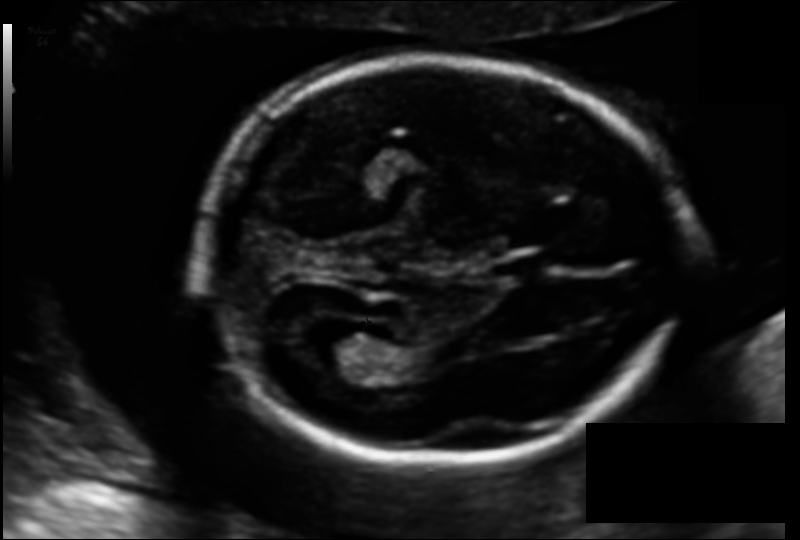
Estimate the fetal head circumference from this 2D ultrasound. Image width: 97.9 mm.

Head circumference: 176.5 mm.